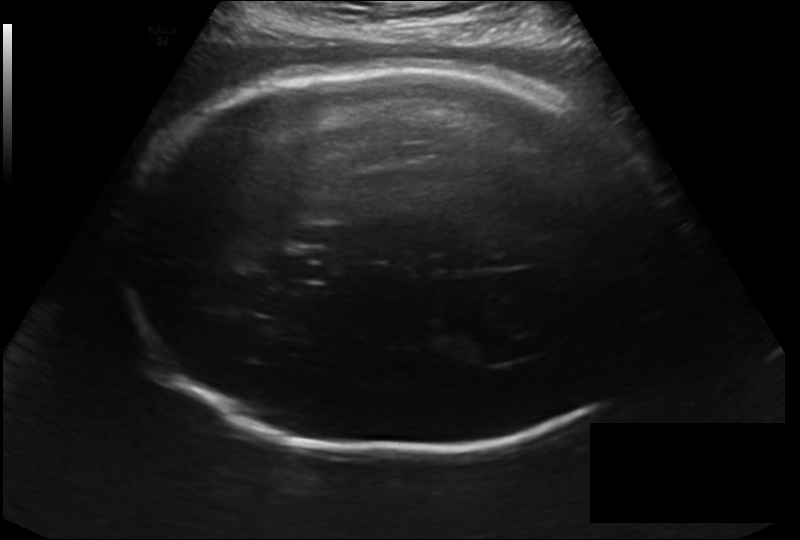
What is the fetal head circumference? Image width is 171.6 mm.

327.1 mm